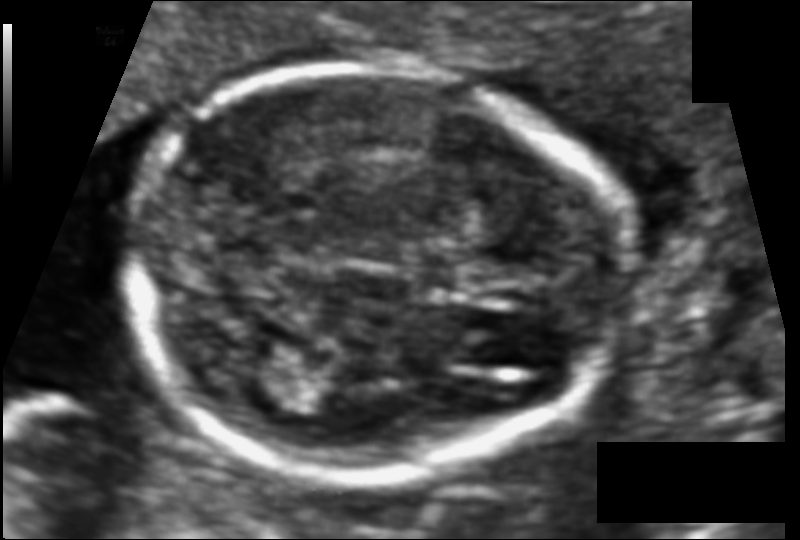
Fetal head ultrasound. Image width: 65.0 mm. Locate the fetal head and, if visible, the cavum septum pellucidum (CSP) and lateral ventricle (LV). Give bounding boxes as [x1,y1,x2,y2].

Head: [123,65,621,477]